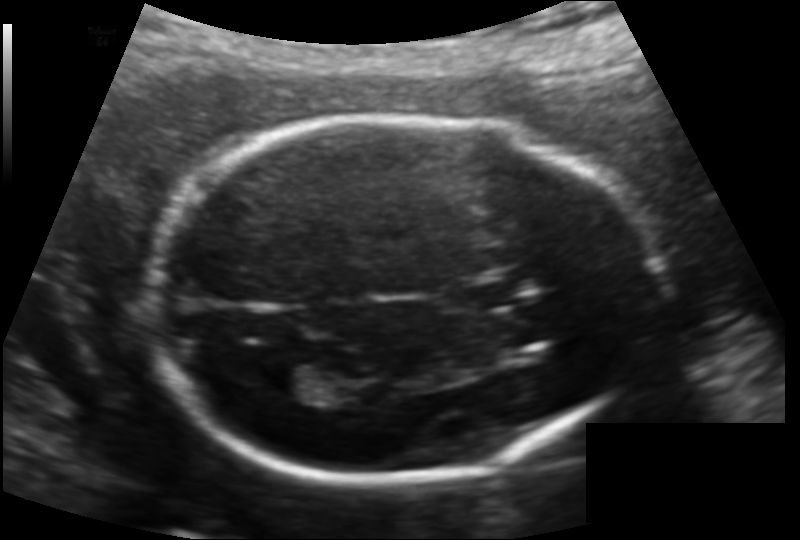
Fetal head ultrasound. Image width: 105.6 mm. Give [x1,y1,x2,y2] bounding boxes for each visible structure among: fetal head, CSP, LV.

Head: [142,115,660,477]
CSP: [459,264,537,316]
Lateral ventricle: [263,360,326,402]